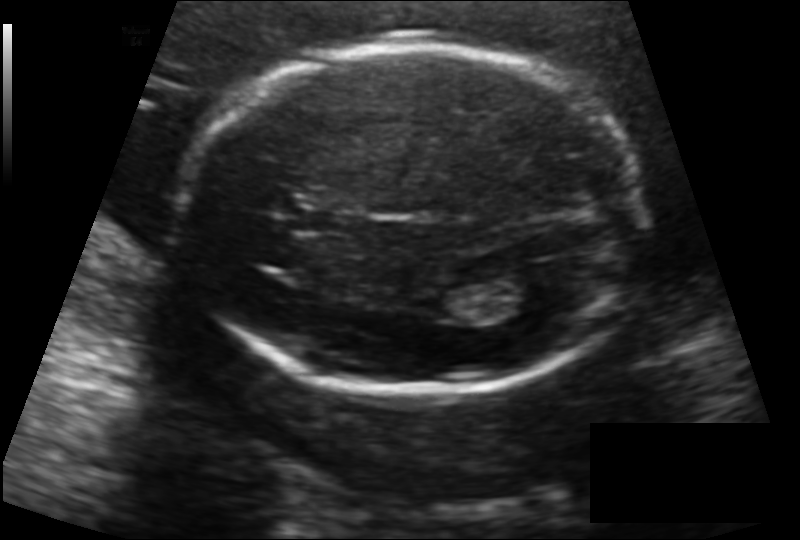
Fetal head ultrasound. Image width: 113.3 mm. Locate the lateral ventricle.

Lateral ventricle: [489,268,558,320]